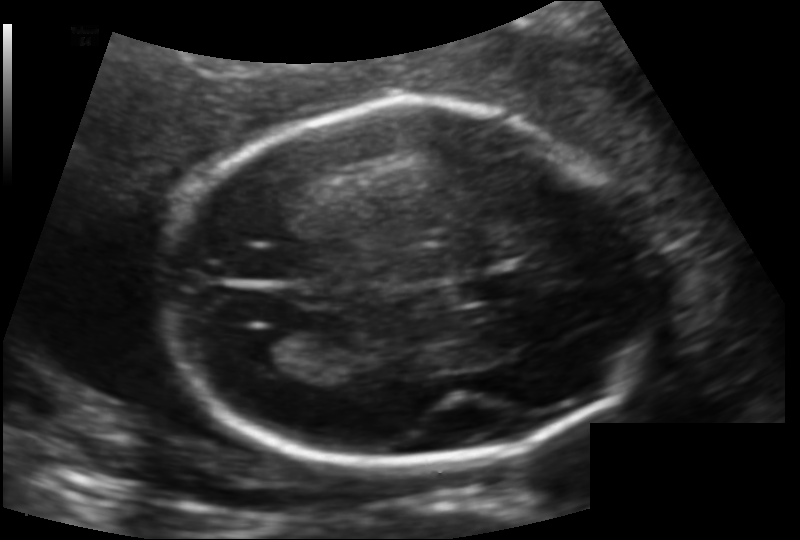
Fetal head ultrasound. Image width: 106.2 mm. Locate the cavum septum pellucidum.

CSP: [457,269,529,305]